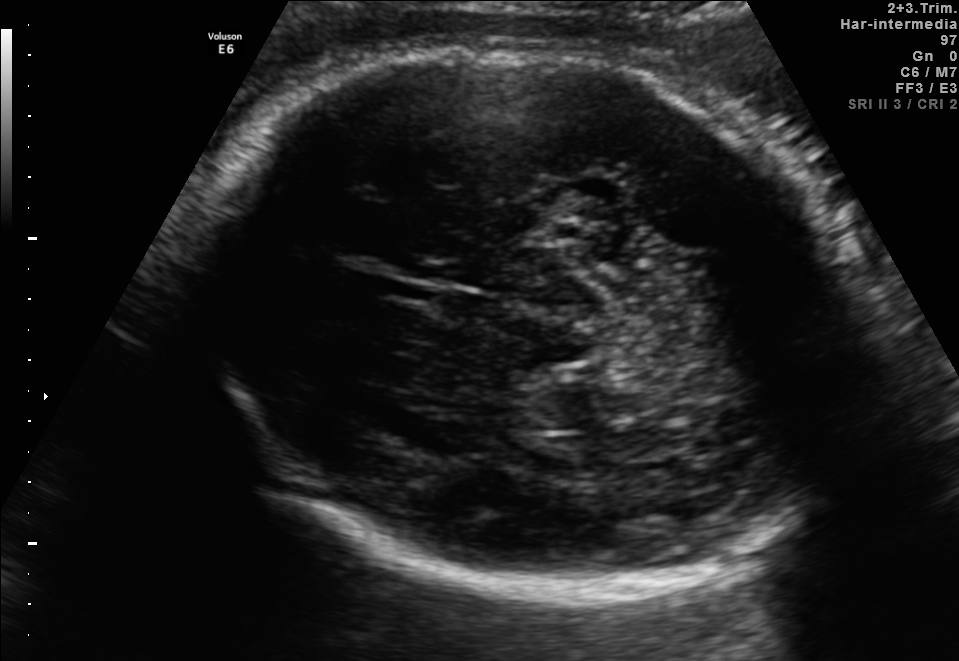
Fetal brain, trans-thalamic plane. Where is the fetal head?

Head bounding box: [192,46,863,599]